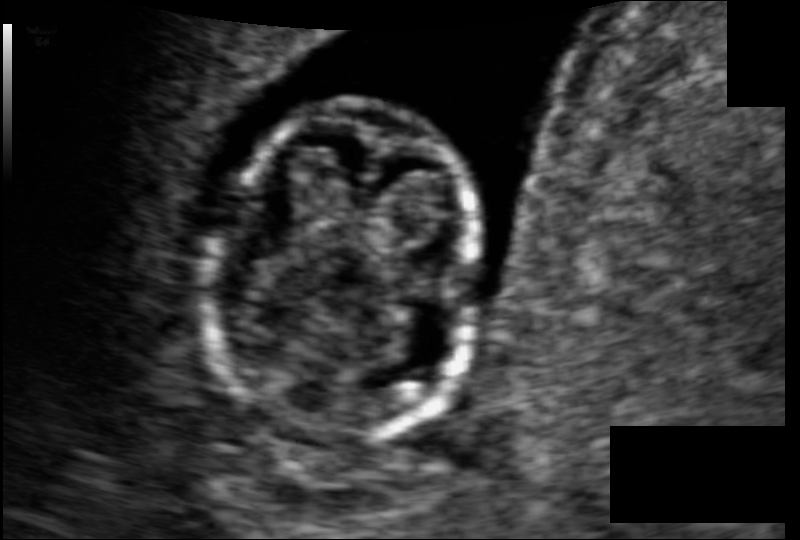
Estimate the fetal head circumference from this 2D ultrasound.

Head circumference: 74.6 mm (image width 59.1 mm).